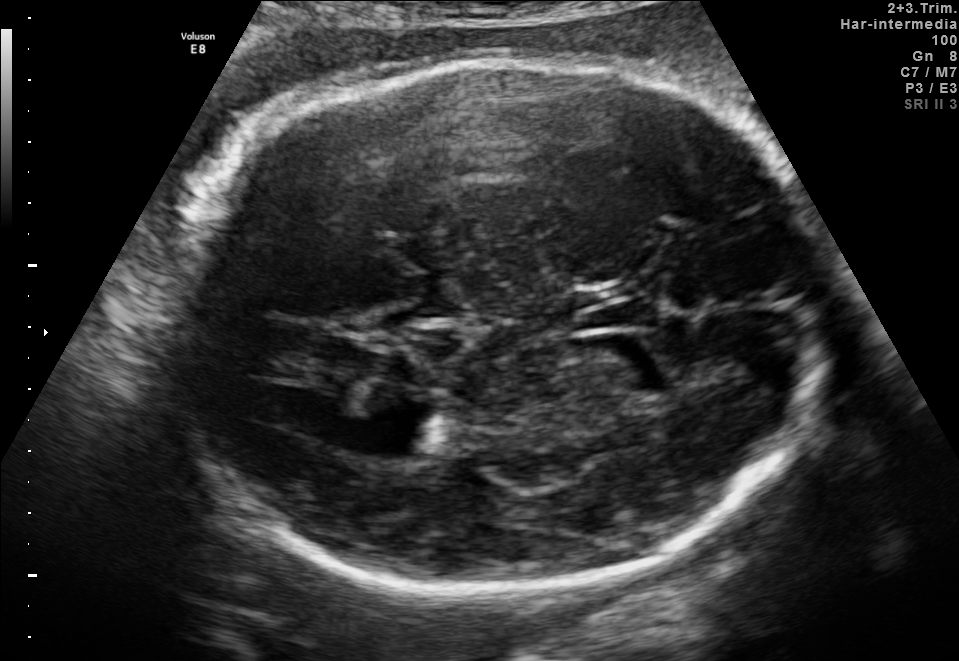
Fetal brain, trans-thalamic plane. Give [x1,y1,x2,y2] bounding boxes for each visible structure among: fetal head, CSP, LV.

Head: [172,55,819,594]
Lateral ventricle: [372,407,452,455]